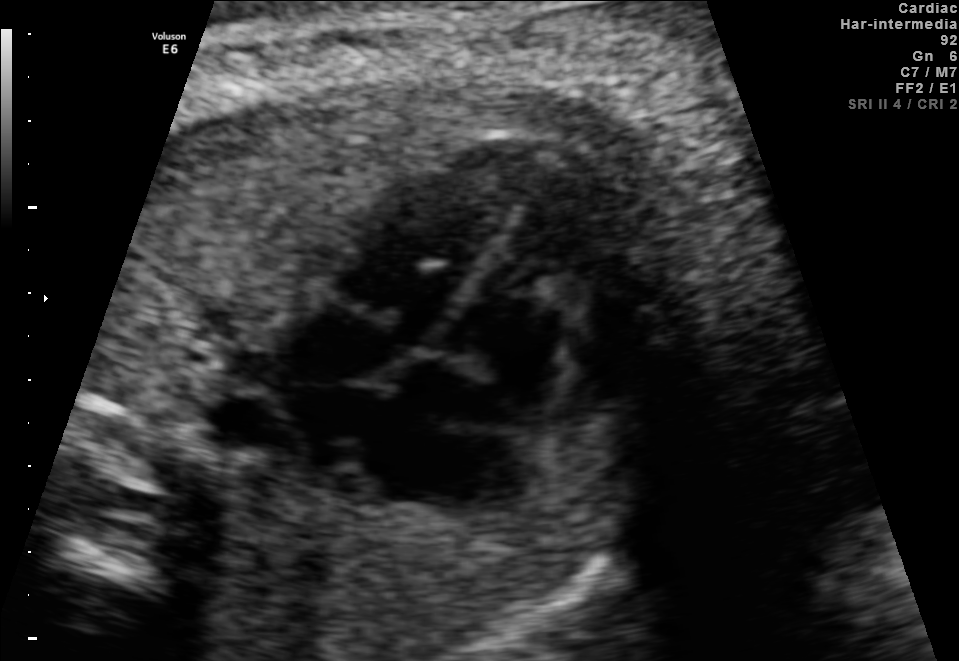
Classify this ultrasound image as one of these — fetal abdomen, fetal brain, fetal femur, fetal thorax, maternal cervix, or other. If it's fetal brain and one of the three standard brain planes (trans-thalamic, trans-cerebellum, trans-ventricular), name which.

Fetal thorax